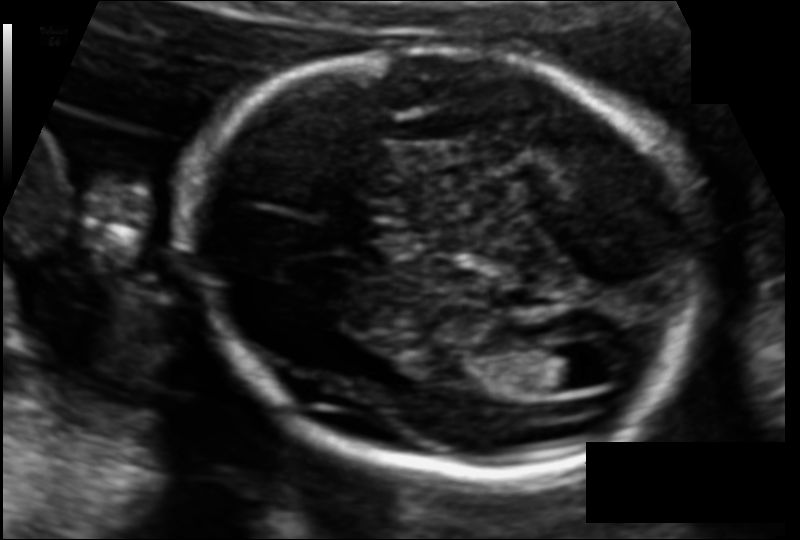
Fetal head ultrasound. Image width: 87.7 mm. Where is the lateral ventricle?

Lateral ventricle bounding box: [522,345,590,393]